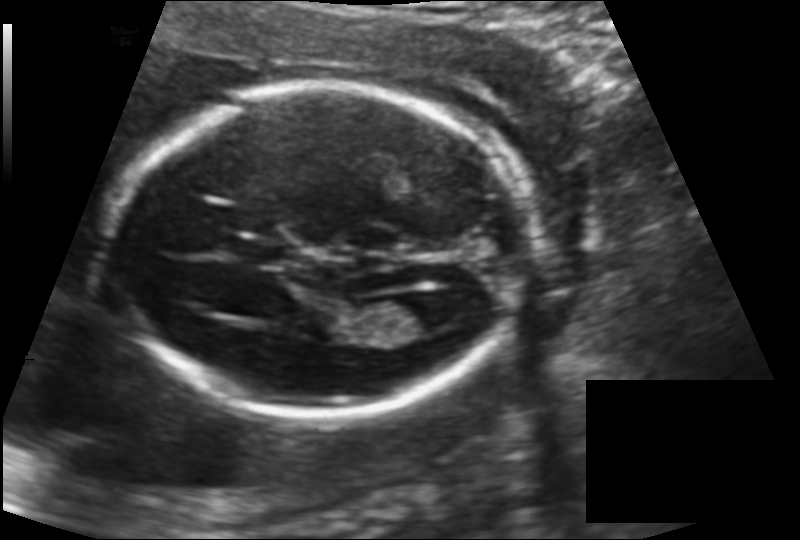
From this fetal ultrasound, estimate the head circumference (image width 113.5 mm).

Head circumference: 172.7 mm.